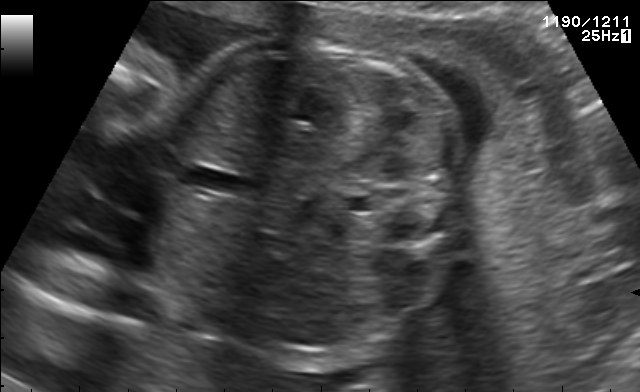
Classify this ultrasound image as one of these — fetal abdomen, fetal brain, fetal femur, fetal thorax, maternal cervix, or other. If it's fetal brain and one of the three standard brain planes (trans-thalamic, trans-cerebellum, trans-ventricular), name which.

Fetal abdomen